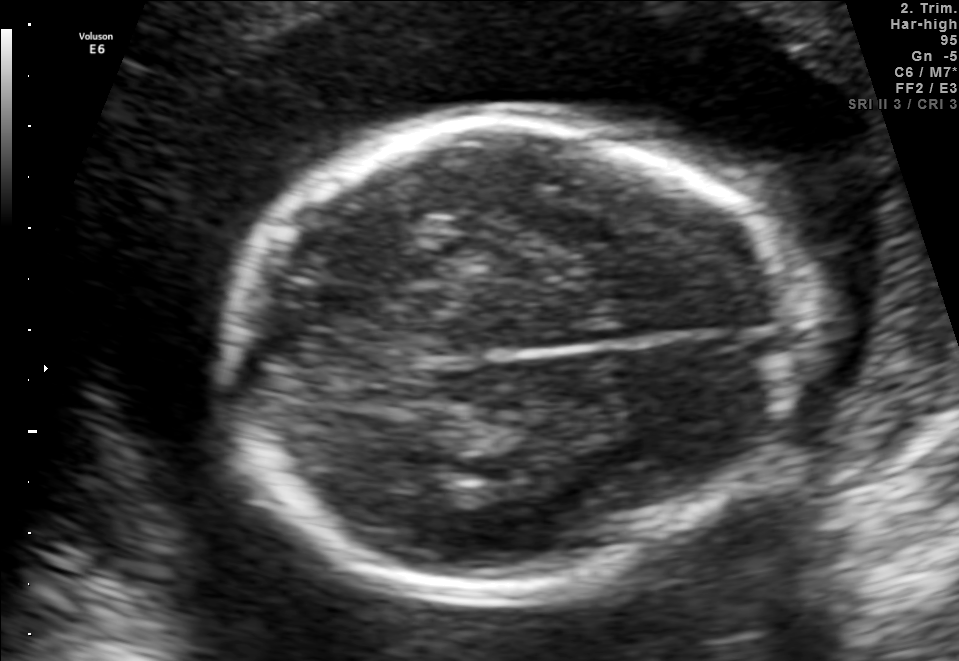
Identify the standard plane in this ultrasound image: fetal abdomen, fetal brain, fetal femur, fetal thorax, maternal cervix, or other. If it's fetal brain and one of the three standard brain planes (trans-thalamic, trans-cerebellum, trans-ventricular), name which.

Fetal brain (trans-thalamic plane)